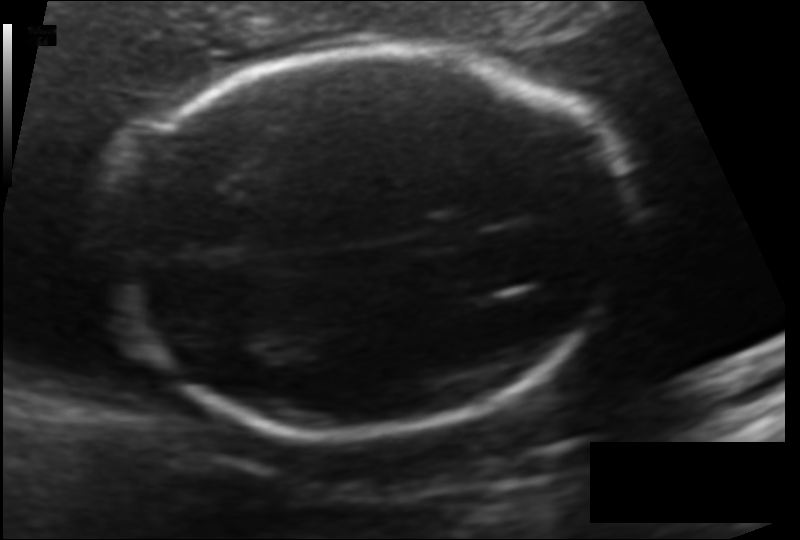
Fetal head ultrasound. Image width: 97.8 mm. Where is the fetal head?

Head bounding box: [109,47,631,431]